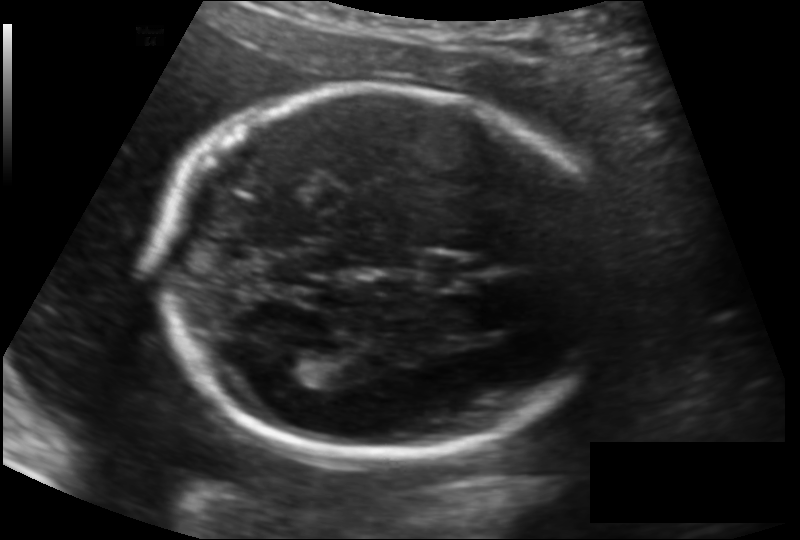
Measure the fetal head circumference shown in this ultrasound image. Image width: 107.5 mm.

Head circumference: 181.0 mm.